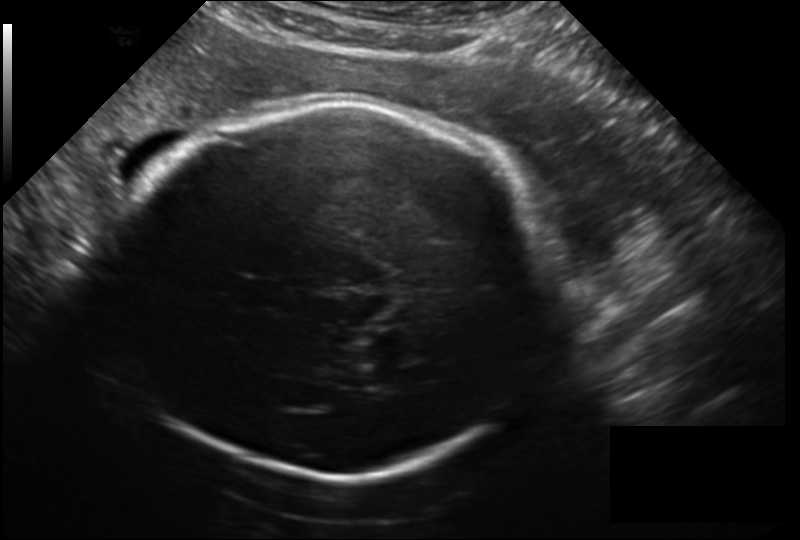
Fetal head ultrasound. Image width: 167.3 mm. Give [x1,y1,x2,y2] bounding boxes for each visible structure among: fetal head, CSP, LV.

Head: [116,101,546,475]